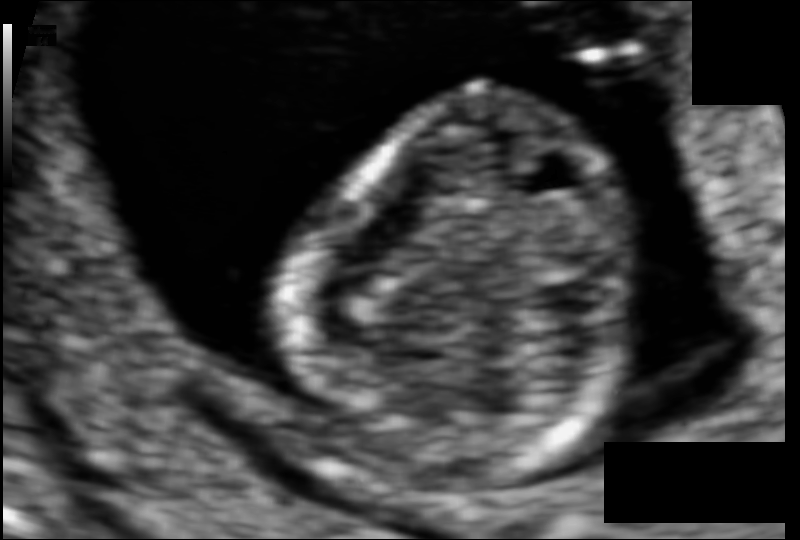
Fetal head ultrasound. Image width: 48.3 mm. Locate the fetal head and, if visible, the cavum septum pellucidum (CSP) and lateral ventricle (LV). Give bounding boxes as [x1,y1,x2,y2].

Head: [301,97,646,482]